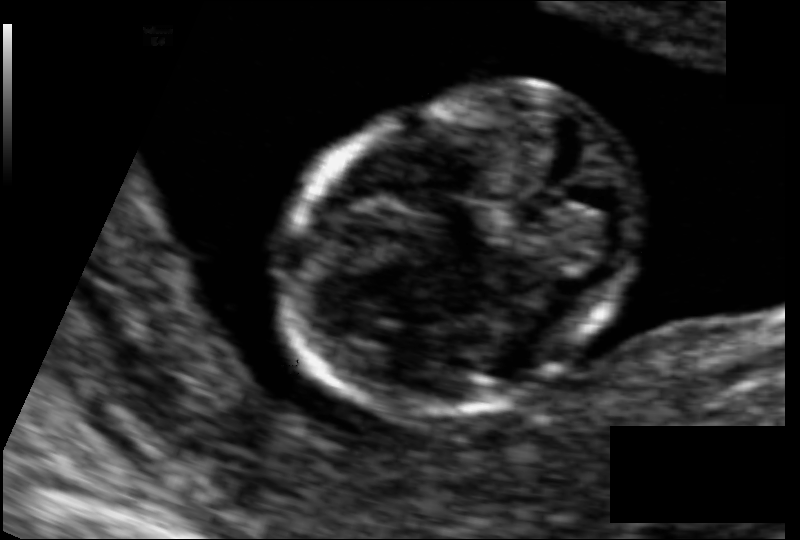
In this fetal head ultrasound, give bounding boxes for the head outline, cavum septum pellucidum (CSP), and lateral ventricle (LV), where visible. Image width: 52.4 mm.

Head: [286,91,644,415]